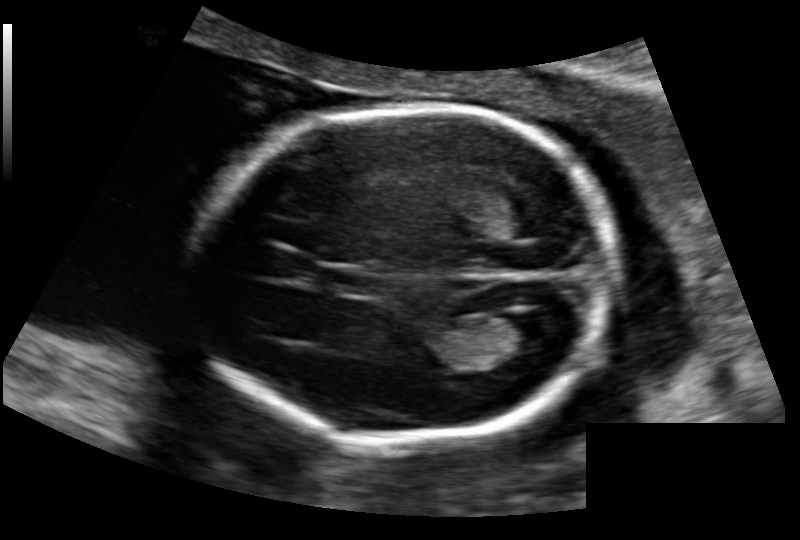
Fetal head ultrasound. Image width: 108.9 mm. Locate the lateral ventricle.

Lateral ventricle: [491,311,558,356]